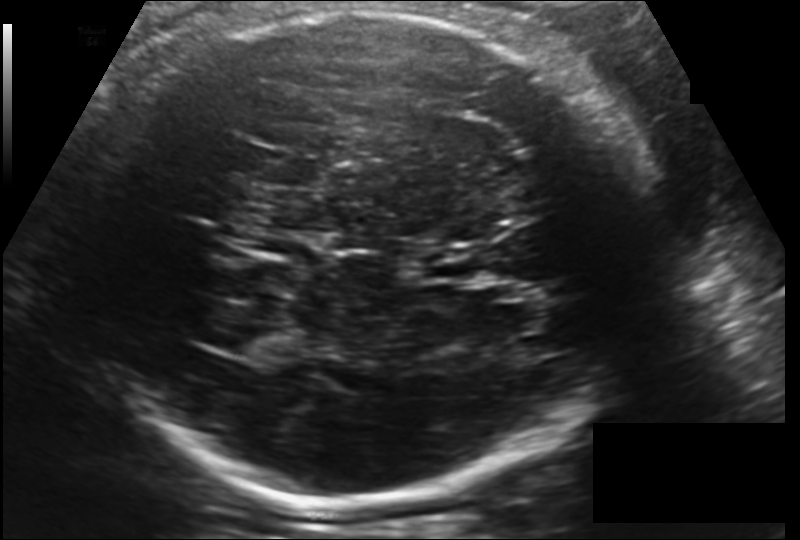
Fetal head ultrasound. Image width: 145.0 mm. Give [x1,y1,x2,y2] bounding boxes for each visible structure among: fetal head, CSP, LV.

Head: [86,8,642,506]
Lateral ventricle: [212,316,279,364]